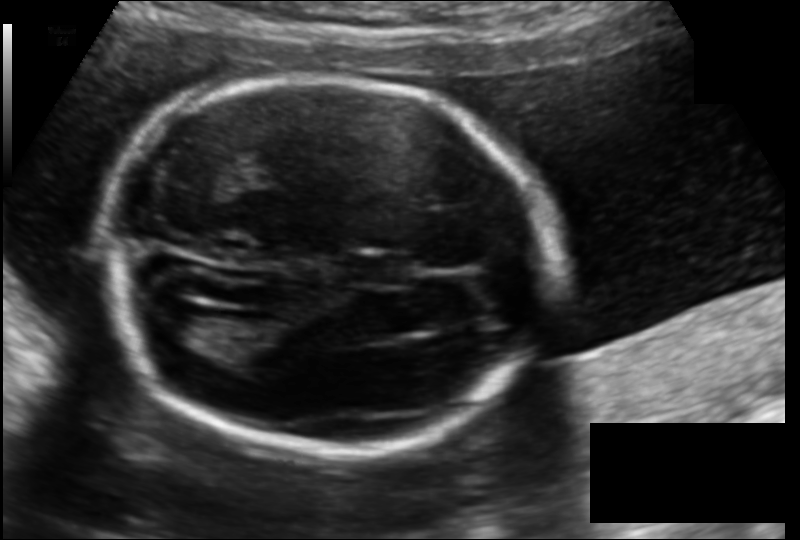
Measure the fetal head circumference shown in this ultrasound image. Image width: 107.8 mm.

Head circumference: 180.9 mm.